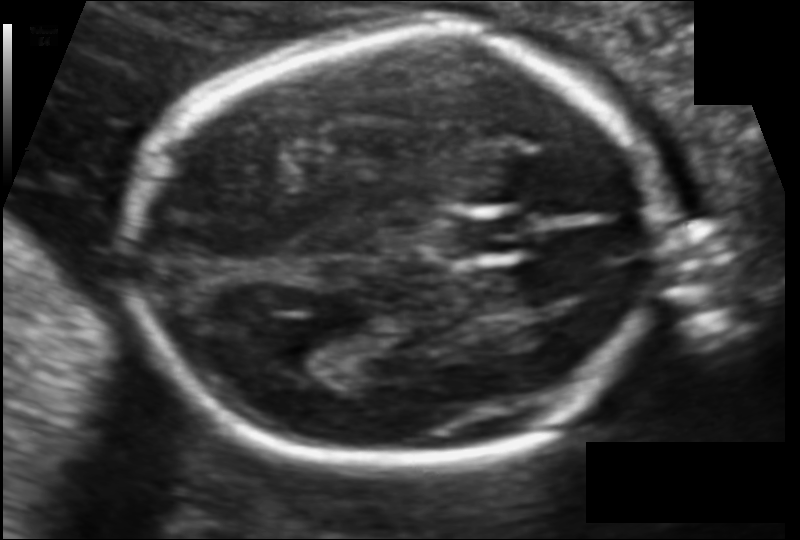
Measure the fetal head circumference shown in this ultrasound image. Image width: 84.9 mm.

Head circumference: 167.4 mm.